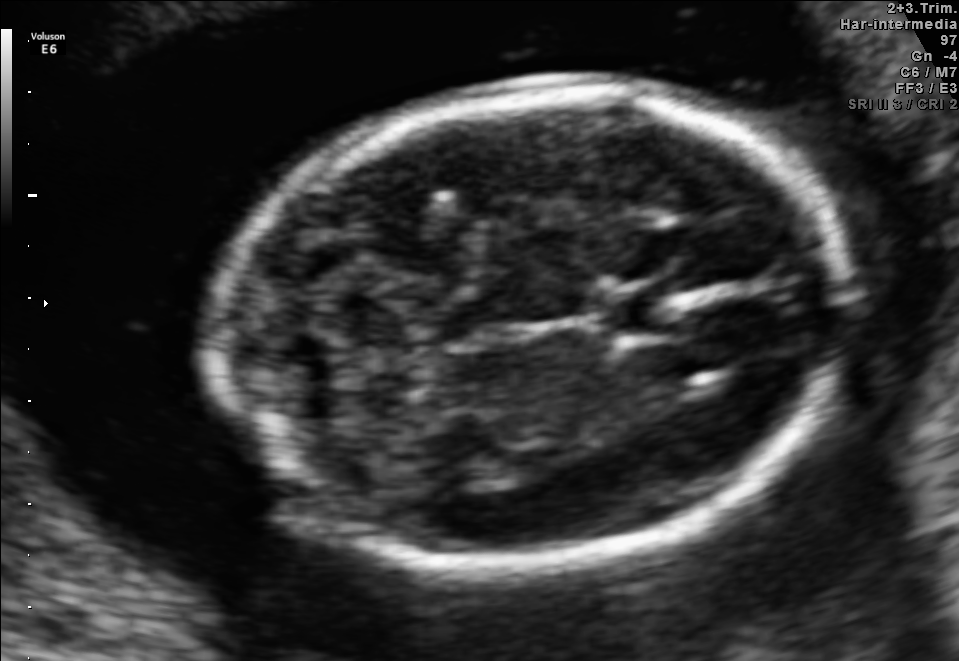
In this fetal brain, trans-cerebellum plane, give the bounding box of the fetal head.

[226,85,841,564]